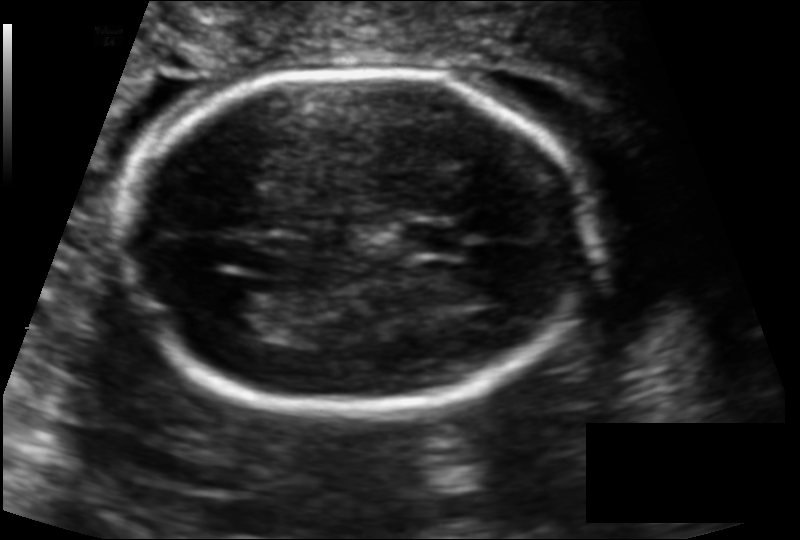
Fetal head ultrasound. Image width: 97.4 mm. Where is the fetal head?

Head bounding box: [122,69,593,413]